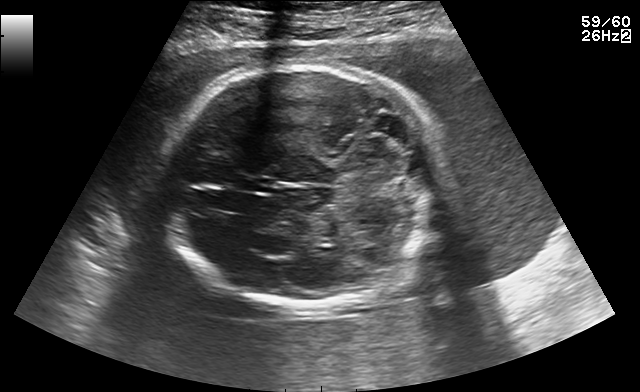
In this fetal brain, trans-cerebellum plane, give the bounding box of the fetal head.

[161,65,448,306]